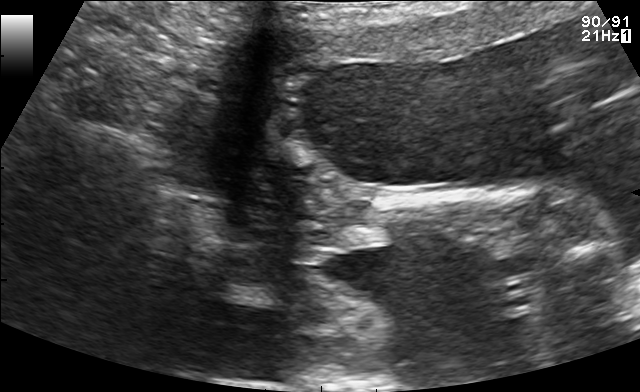
Identify the standard plane in this ultrasound image: fetal abdomen, fetal brain, fetal femur, fetal thorax, maternal cervix, or other. If it's fetal brain and one of the three standard brain planes (trans-thalamic, trans-cerebellum, trans-ventricular), name which.

Other